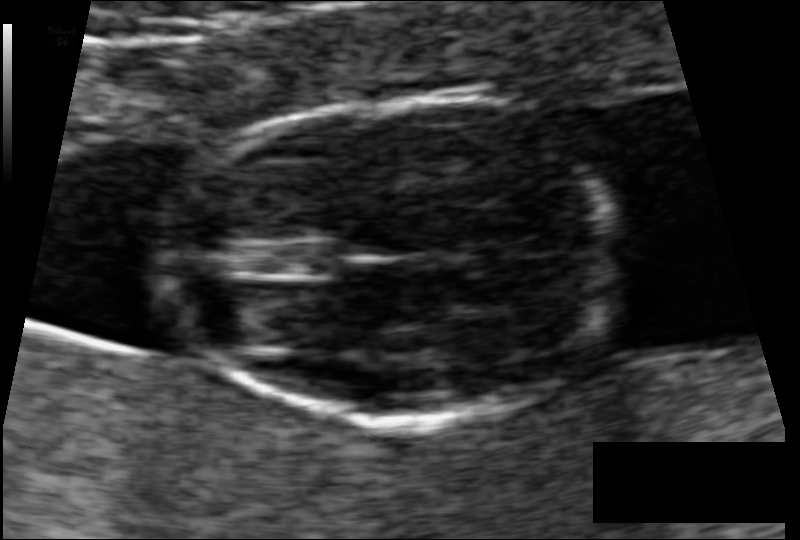
In this fetal head ultrasound, give the bounding box of the fetal head. Image width: 49.5 mm.

[171,99,616,422]